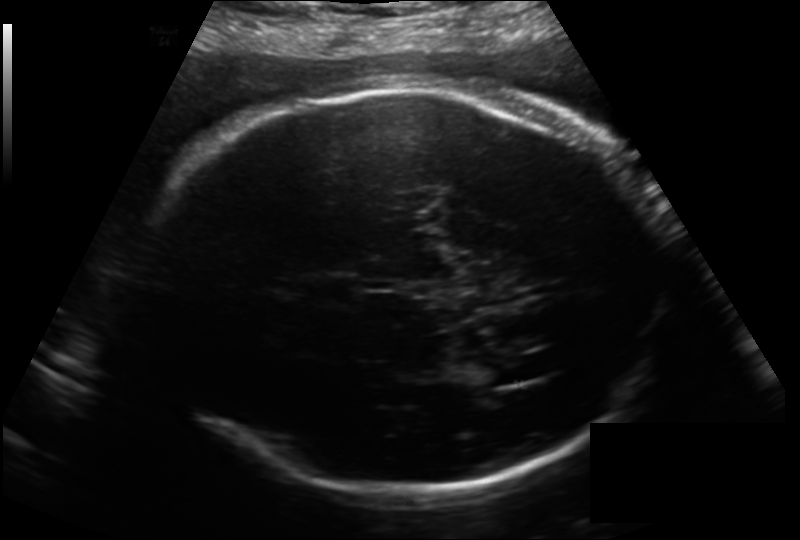
Estimate the fetal head circumference from this 2D ultrasound. Image width: 171.3 mm.

Head circumference: 324.6 mm.